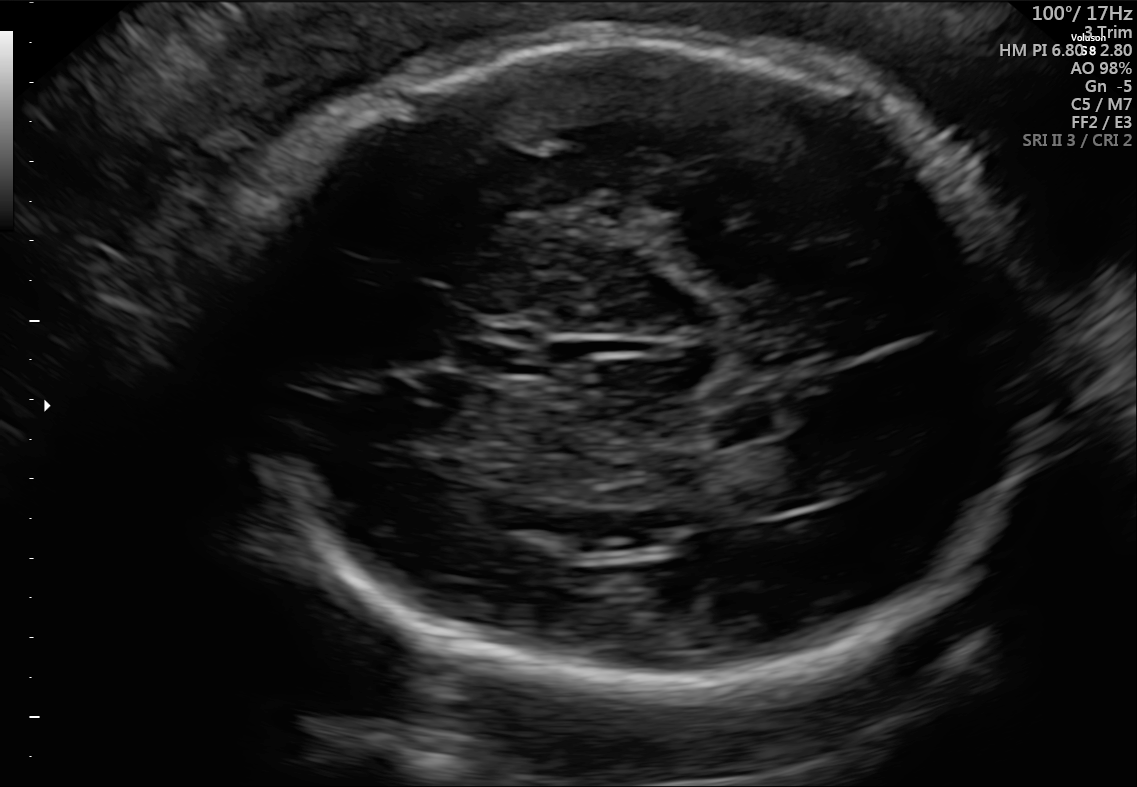
Fetal brain, trans-thalamic plane. Locate the fetal head.

Head: [210,29,1048,699]